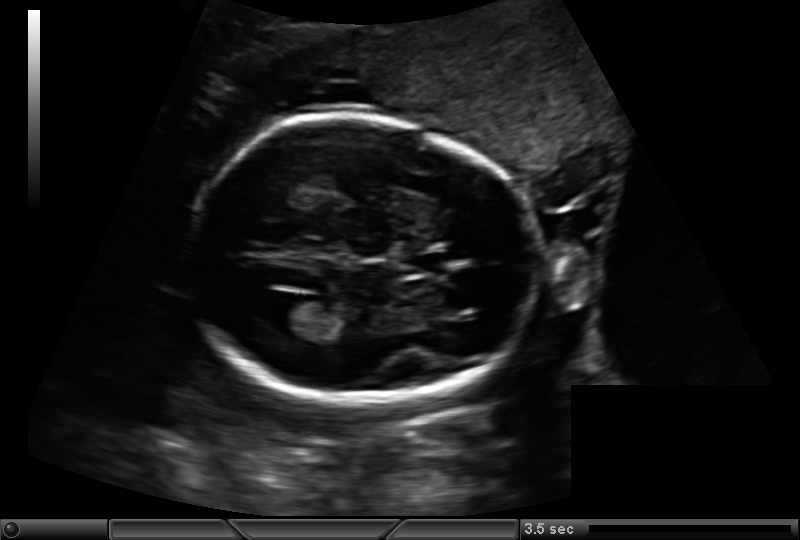
Estimate the fetal head circumference from this 2D ultrasound.

Head circumference: 163.1 mm (image width 126.8 mm).